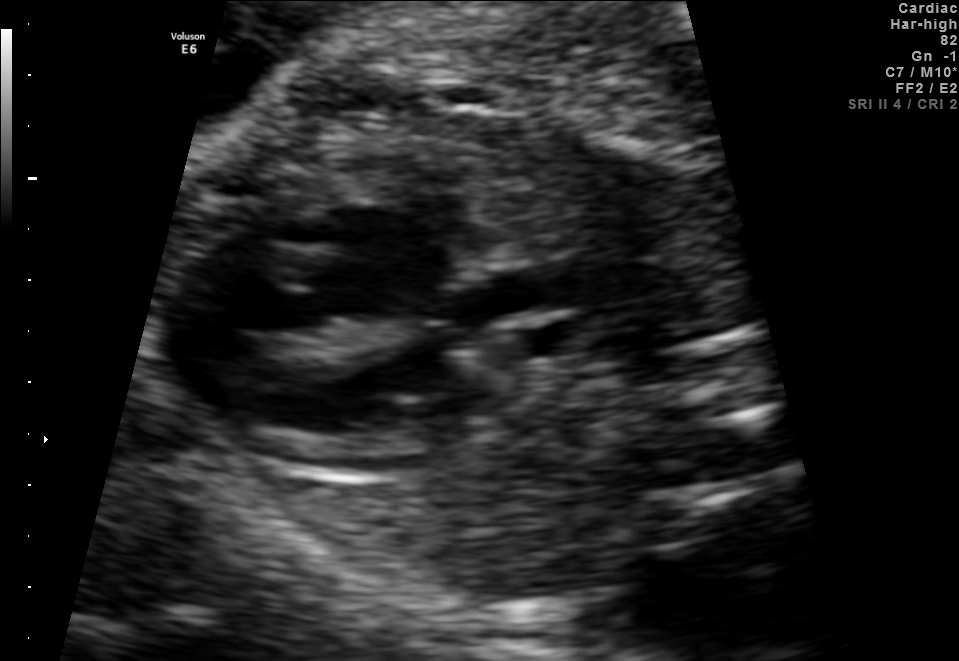
Classify this ultrasound image as one of these — fetal abdomen, fetal brain, fetal femur, fetal thorax, maternal cervix, or other. If it's fetal brain and one of the three standard brain planes (trans-thalamic, trans-cerebellum, trans-ventricular), name which.

Fetal thorax